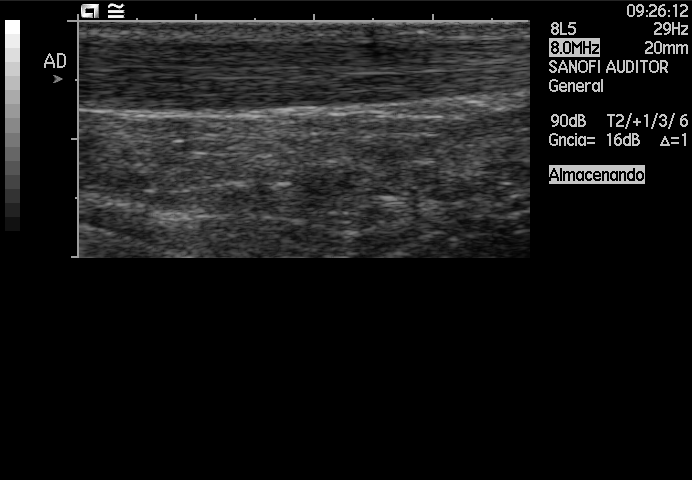
Which standard ultrasound plane is shown: fetal abdomen, fetal brain, fetal femur, fetal thorax, maternal cervix, or other? If it's fetal brain and one of the three standard brain planes (trans-thalamic, trans-cerebellum, trans-ventricular), name which.

Other